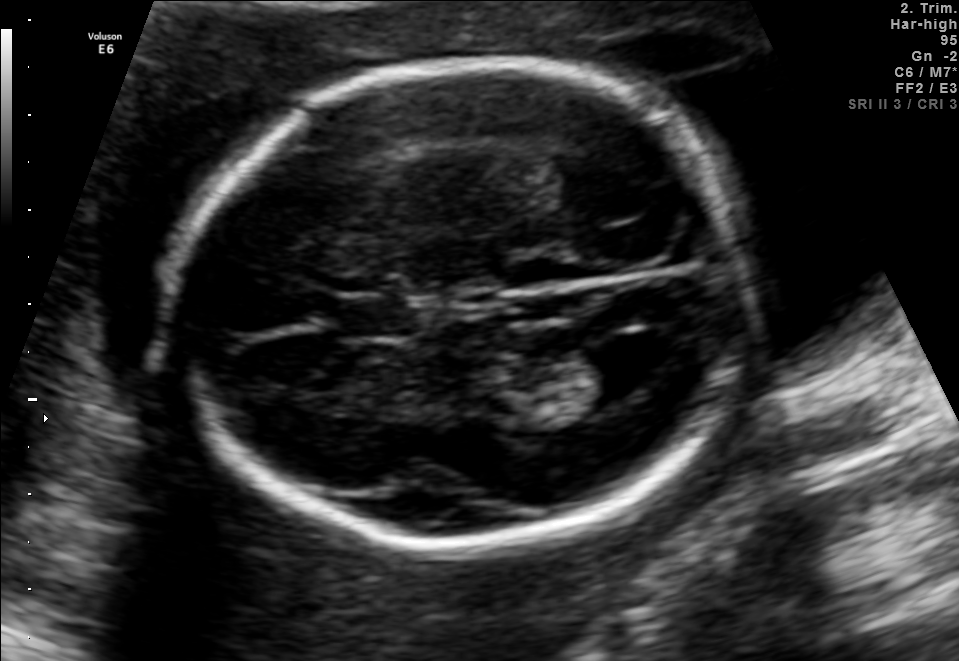
Fetal brain, trans-ventricular plane. Where is the lateral ventricle?

Lateral ventricle bounding box: [566,325,678,412]